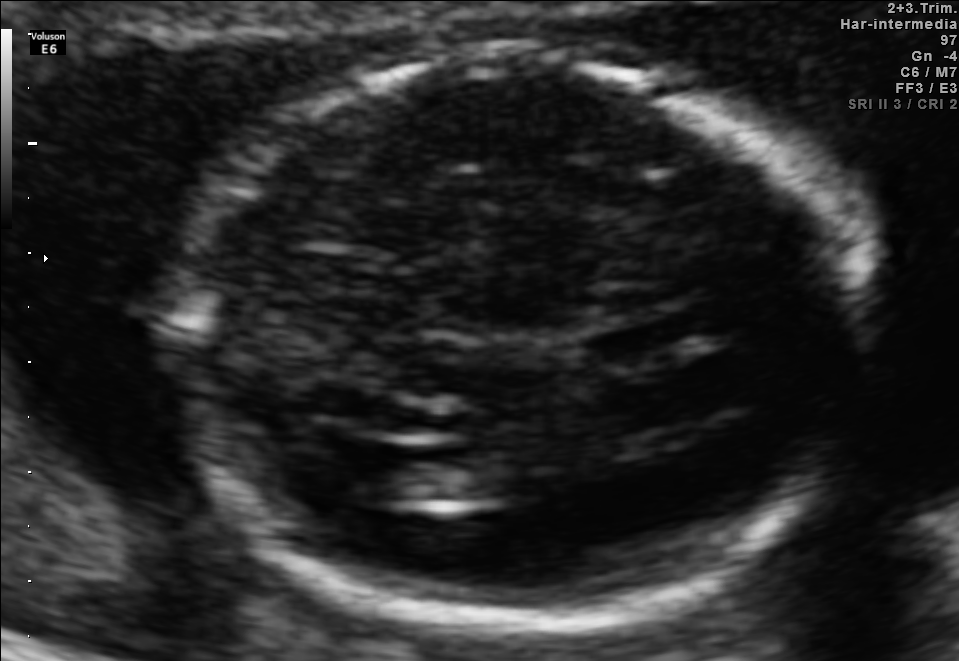
Fetal brain, trans-ventricular plane. Where is the lateral ventricle?

Lateral ventricle bounding box: [367,446,443,499]